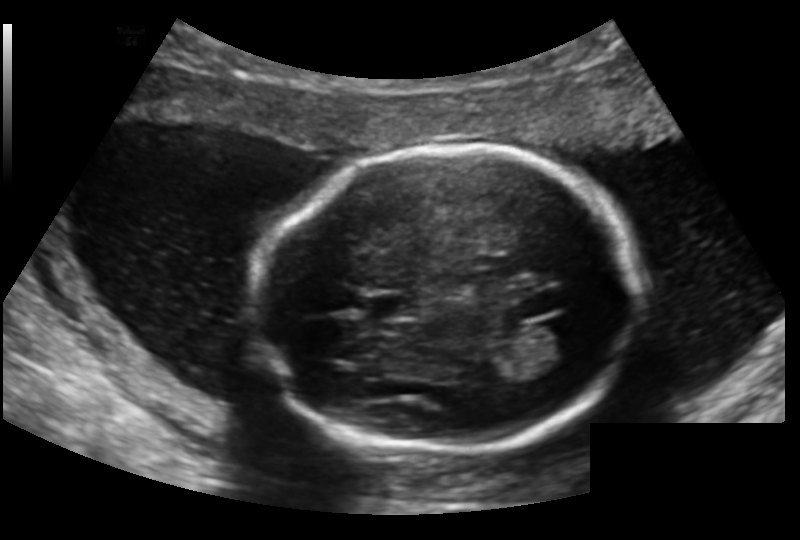
Fetal head ultrasound. Image width: 127.4 mm. Locate the cavum septum pellucidum.

CSP: [366,295,416,318]